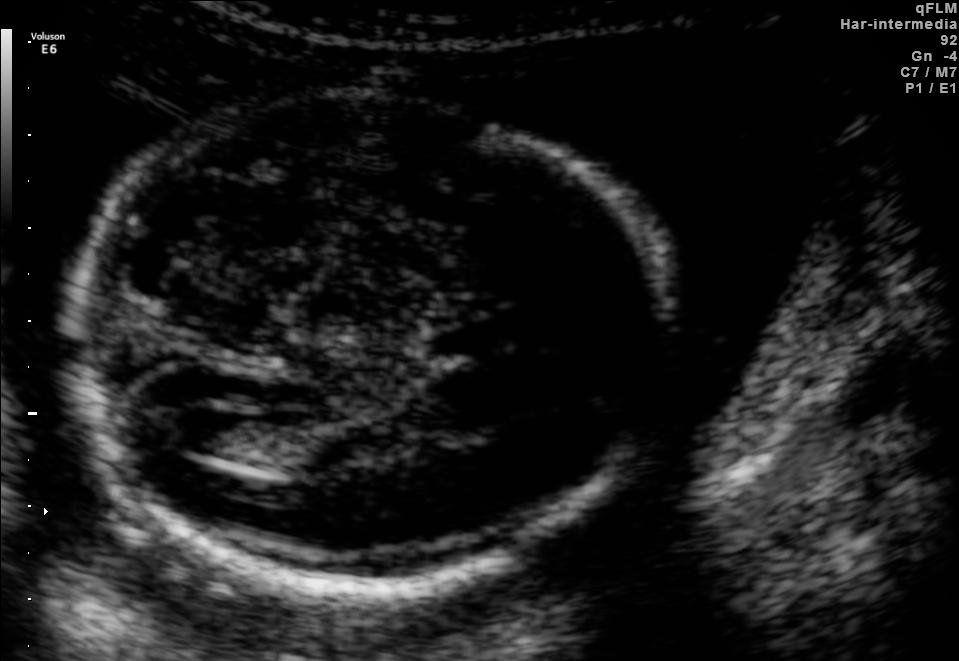
In this fetal brain, trans-ventricular plane, give bounding boxes for the head outline, cavum septum pellucidum (CSP), and lateral ventricle (LV), where visible.

Head: [51,87,688,598]
Lateral ventricle: [165,401,250,462]